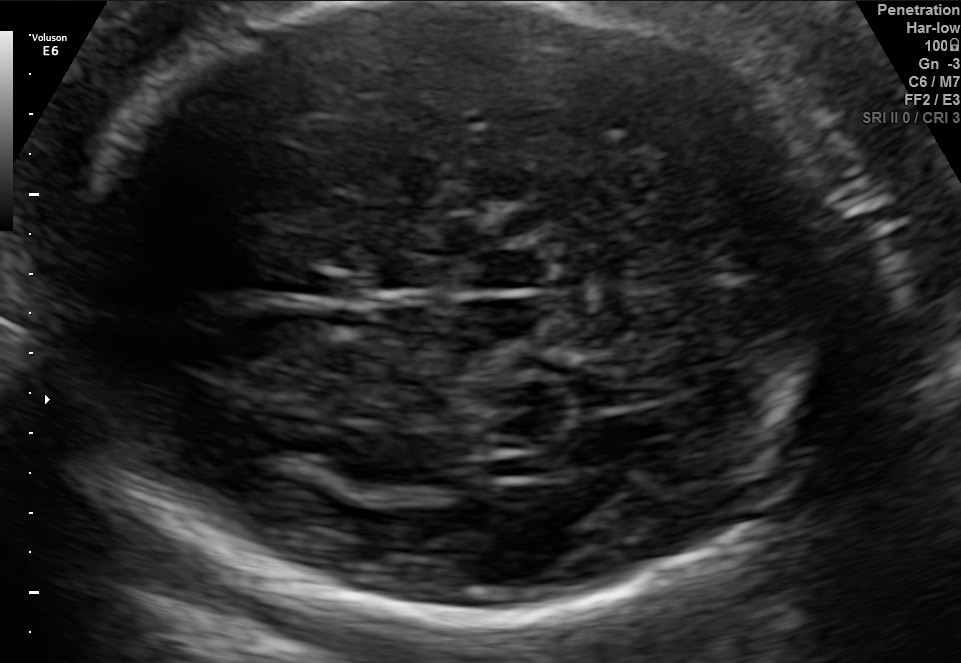
In this fetal brain, trans-thalamic plane, give bounding boxes for the head outline, cavum septum pellucidum (CSP), and lateral ventricle (LV), where visible.

Head: [44,6,869,621]